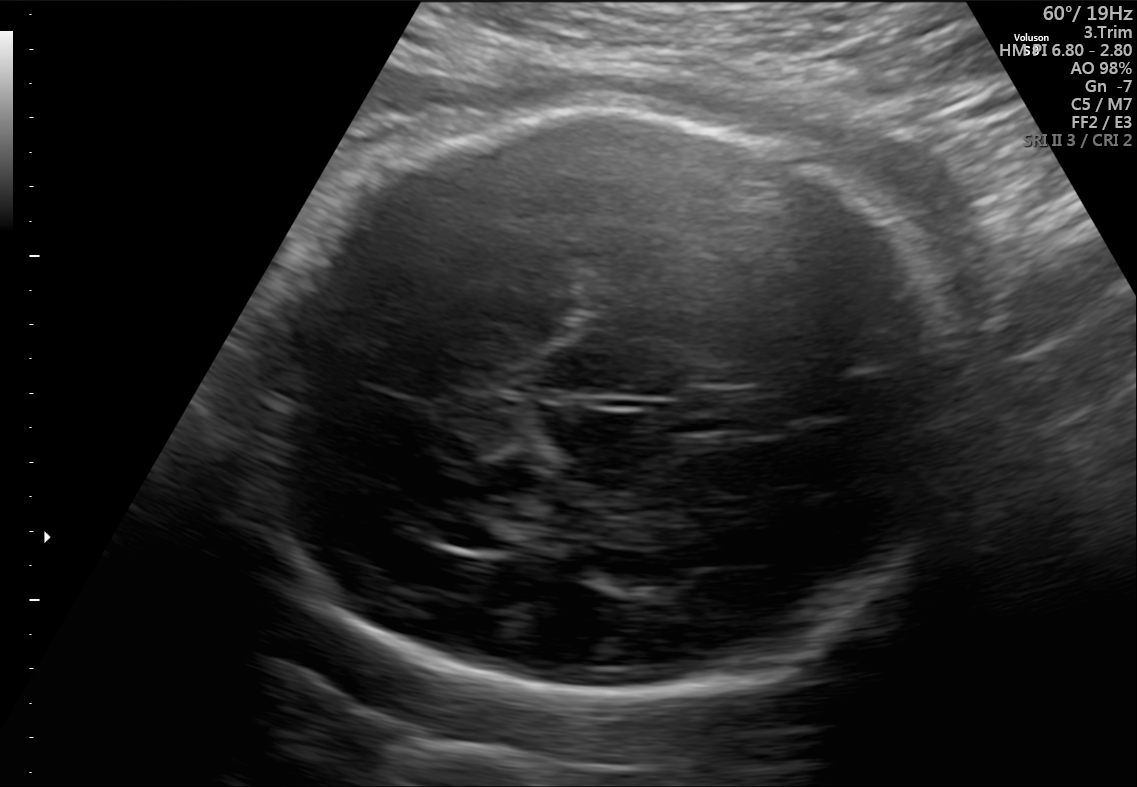
Fetal brain, trans-thalamic plane. Give [x1,y1,x2,y2] bounding boxes for each visible structure among: fetal head, CSP, LV.

Head: [242,110,969,699]
CSP: [680,390,757,434]
Lateral ventricle: [426,508,523,558]